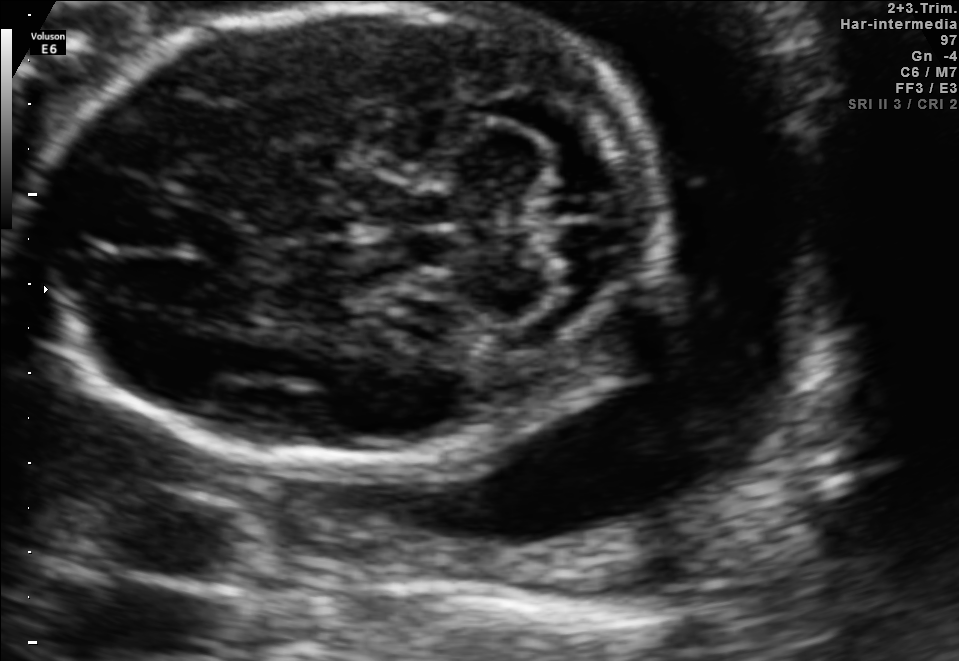
Fetal brain, trans-cerebellum plane. Where is the cavum septum pellucidum?

CSP bounding box: [167,199,252,270]